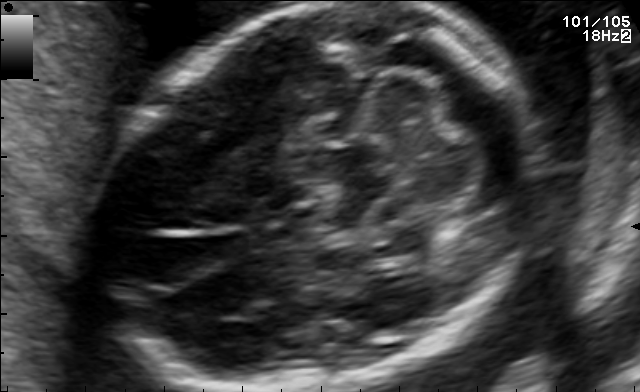
Fetal brain, trans-cerebellum plane. Locate the fetal head.

Head: [119,4,521,391]